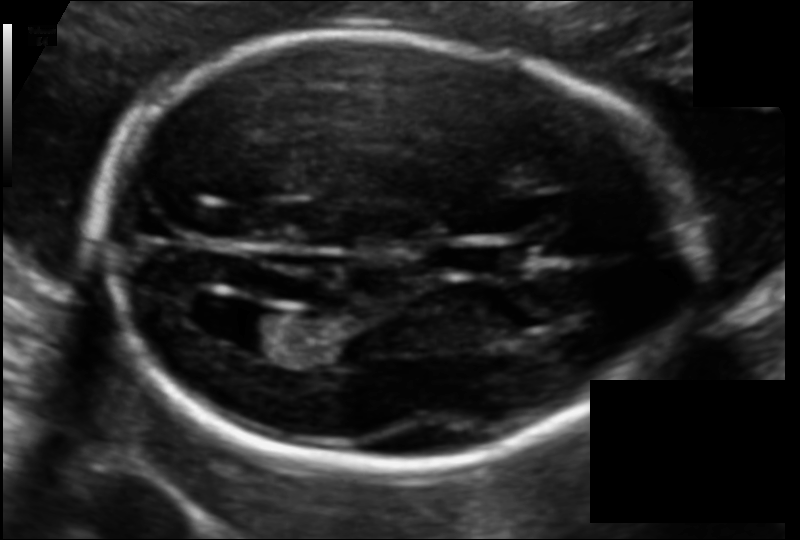
In this fetal head ultrasound, give bounding boxes for the head outline, cavum septum pellucidum (CSP), and lateral ventricle (LV), where visible. Image width: 86.6 mm.

Head: [98,33,691,471]
CSP: [442,244,523,275]
Lateral ventricle: [219,304,301,364]